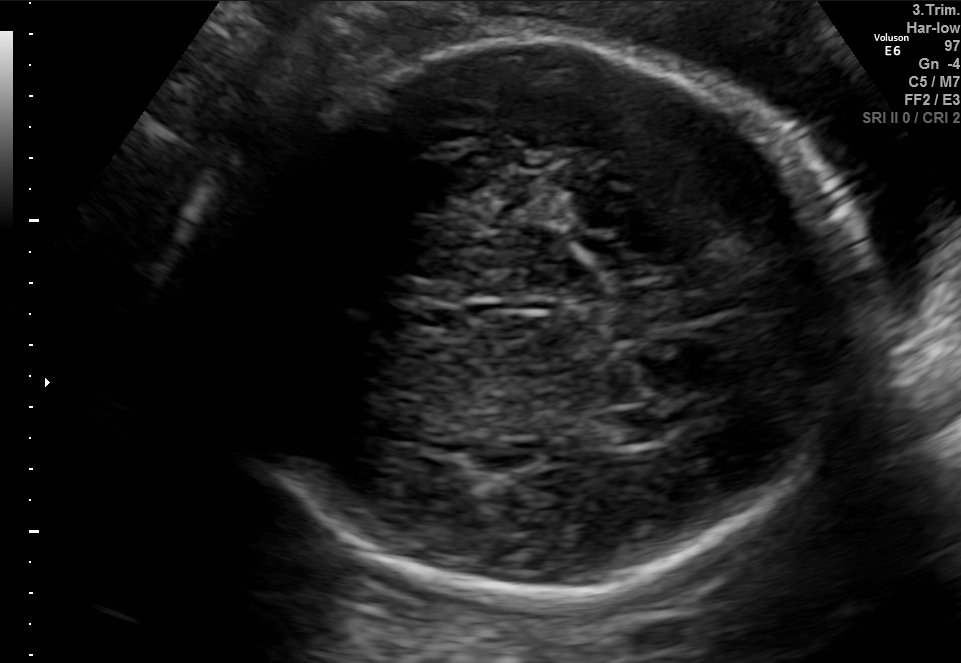
In this fetal brain, trans-thalamic plane, give the bounding box of the lateral ventricle.

[584,404,662,453]